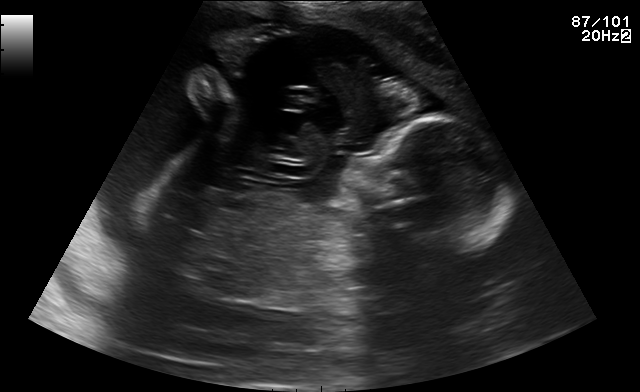
Identify the standard plane in this ultrasound image: fetal abdomen, fetal brain, fetal femur, fetal thorax, maternal cervix, or other. If it's fetal brain and one of the three standard brain planes (trans-thalamic, trans-cerebellum, trans-ventricular), name which.

Other